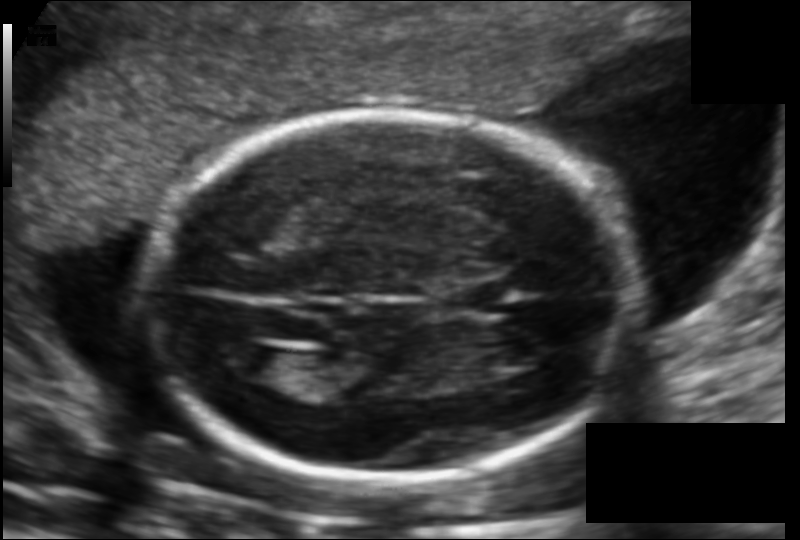
Fetal head ultrasound. Image width: 98.4 mm. Where is the cavum septum pellucidum?

CSP bounding box: [438,278,501,321]